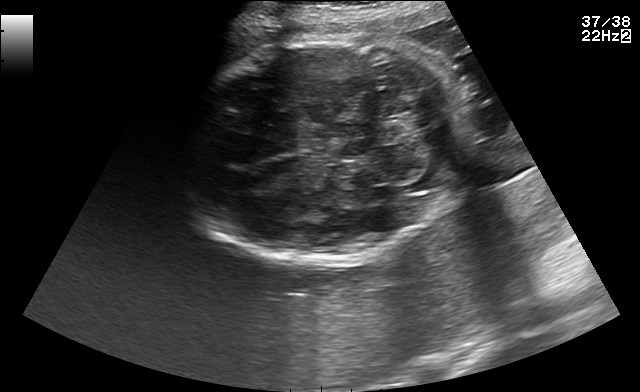
In this fetal brain, trans-cerebellum plane, give the bounding box of the fetal head.

[176,37,464,262]